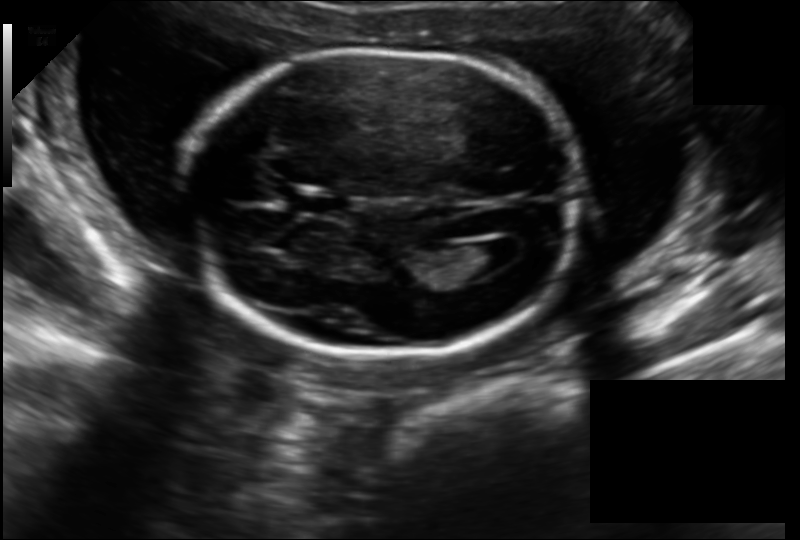
In this fetal head ultrasound, give the bounding box of the fetal head. Image width: 125.8 mm.

[182,47,581,359]